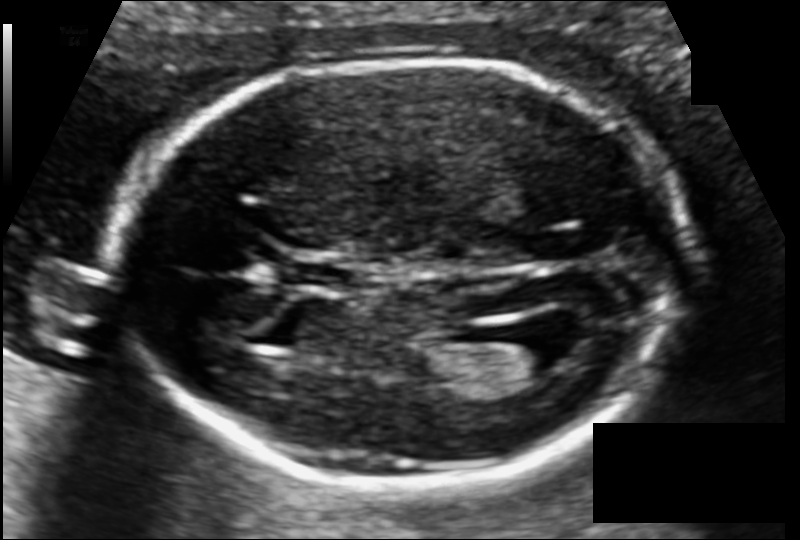
Fetal head ultrasound. Image width: 82.9 mm. Where is the lateral ventricle?

Lateral ventricle bounding box: [493,311,590,388]